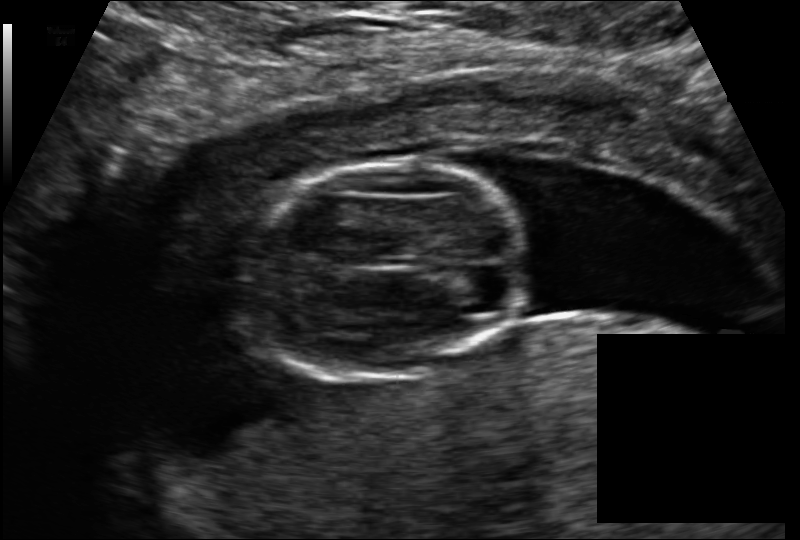
Fetal head ultrasound. Image width: 91.0 mm. Give [x1,y1,x2,y2] bounding boxes for each visible structure among: fetal head, CSP, LV.

Head: [244,162,524,378]